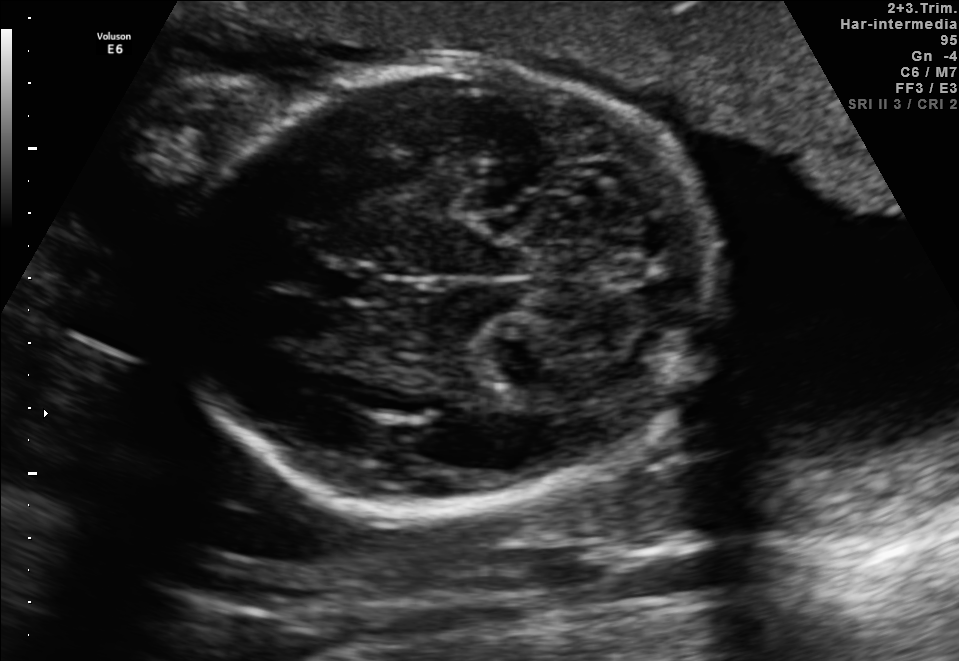
Fetal brain, trans-cerebellum plane. Where is the fetal head?

Head bounding box: [176,67,721,508]